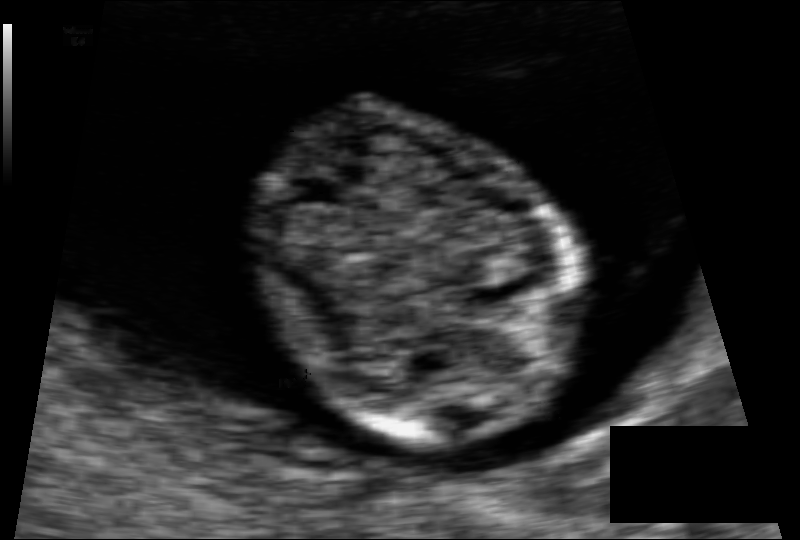
What is the fetal head circumference? Image width is 49.5 mm.

65.7 mm